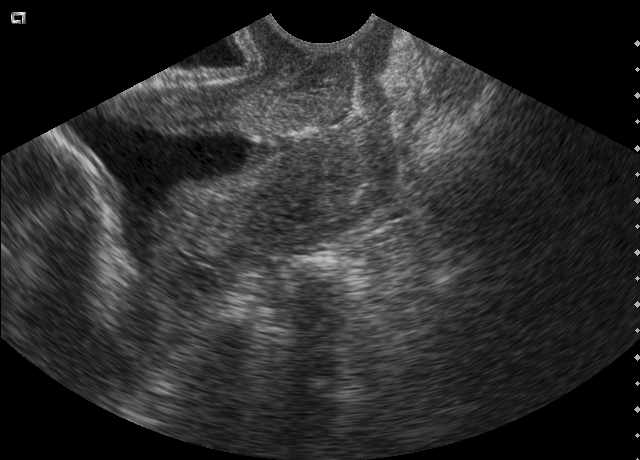
Which standard ultrasound plane is shown: fetal abdomen, fetal brain, fetal femur, fetal thorax, maternal cervix, or other? If it's fetal brain and one of the three standard brain planes (trans-thalamic, trans-cerebellum, trans-ventricular), name which.

Maternal cervix